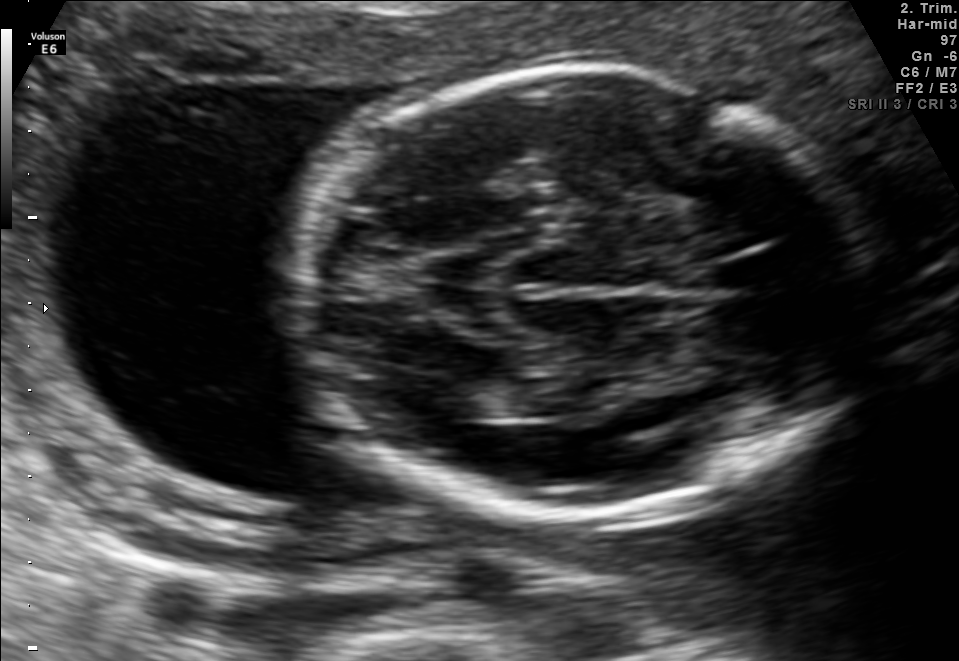
In this fetal brain, trans-thalamic plane, give the bounding box of the lateral ventricle.

[424,375,520,424]